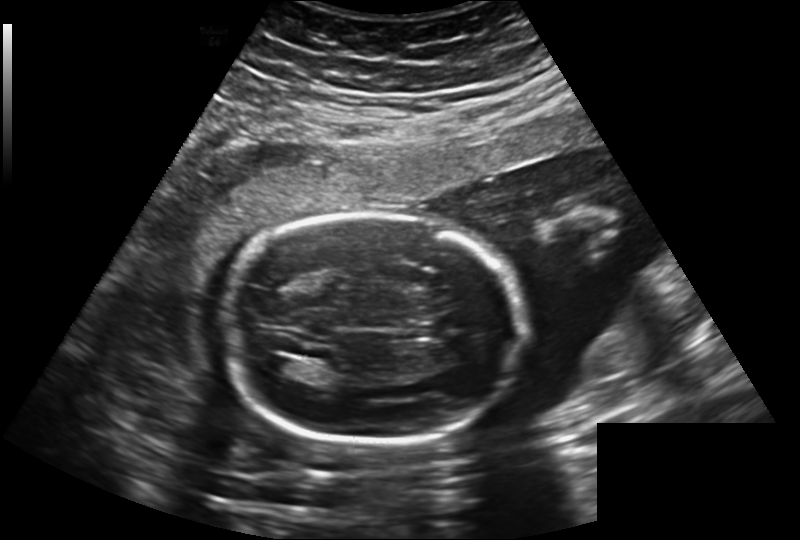
Fetal head ultrasound. Image width: 192.6 mm. Locate the lateral ventricle.

Lateral ventricle: [263,353,296,376]